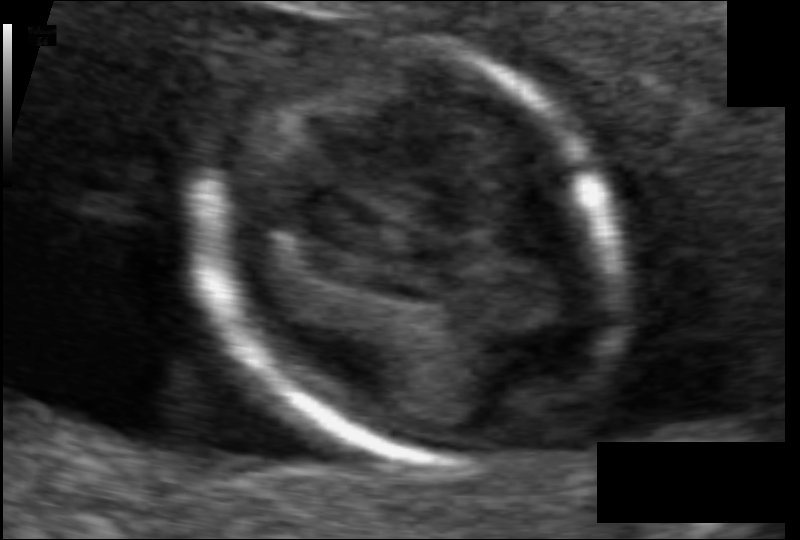
Estimate the fetal head circumference from this 2D ultrasound. Image width: 48.9 mm.

Head circumference: 82.6 mm.